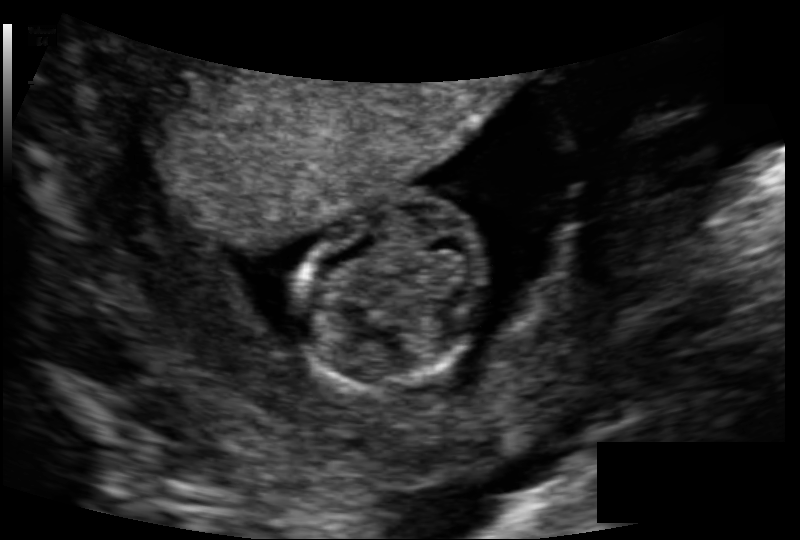
Fetal head ultrasound. Image width: 94.2 mm. Locate the fetal head.

Head: [298,197,494,387]